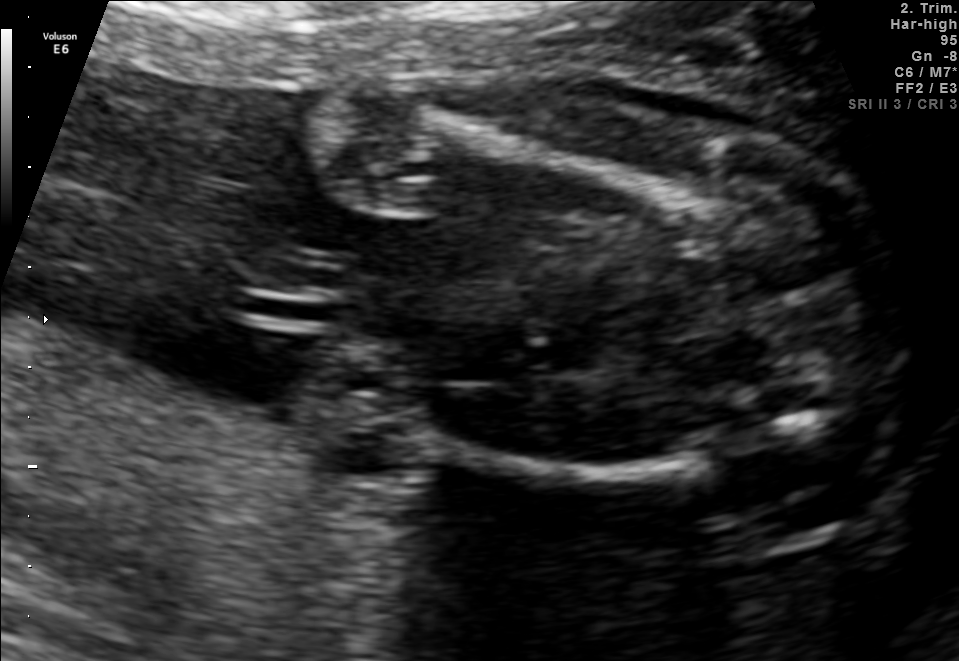
Identify the standard plane in this ultrasound image: fetal abdomen, fetal brain, fetal femur, fetal thorax, maternal cervix, or other. If it's fetal brain and one of the three standard brain planes (trans-thalamic, trans-cerebellum, trans-ventricular), name which.

Fetal femur